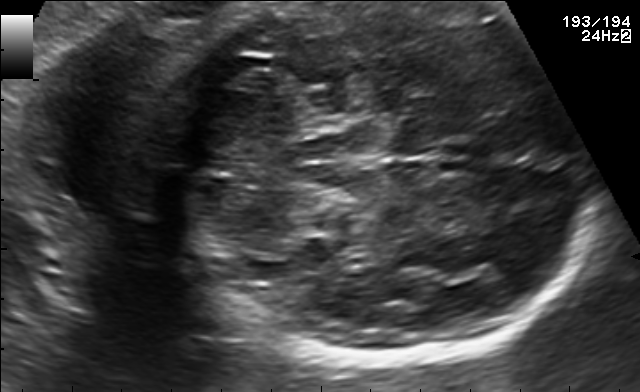
Fetal brain, trans-cerebellum plane. Where is the fetal head?

Head bounding box: [176,2,584,369]